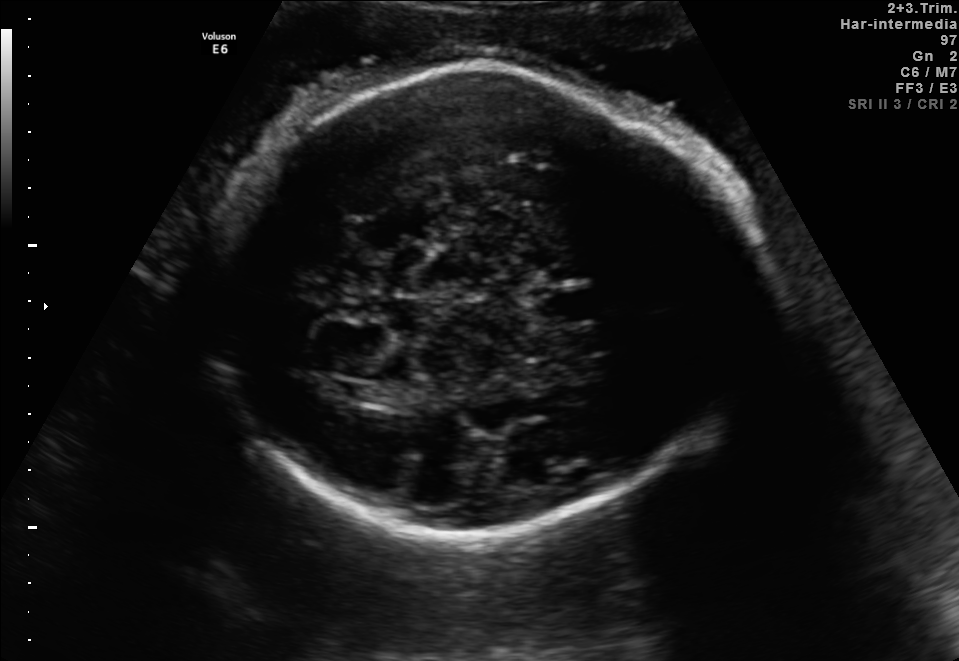
In this fetal brain, trans-thalamic plane, give the bounding box of the fetal head.

[207,65,764,534]